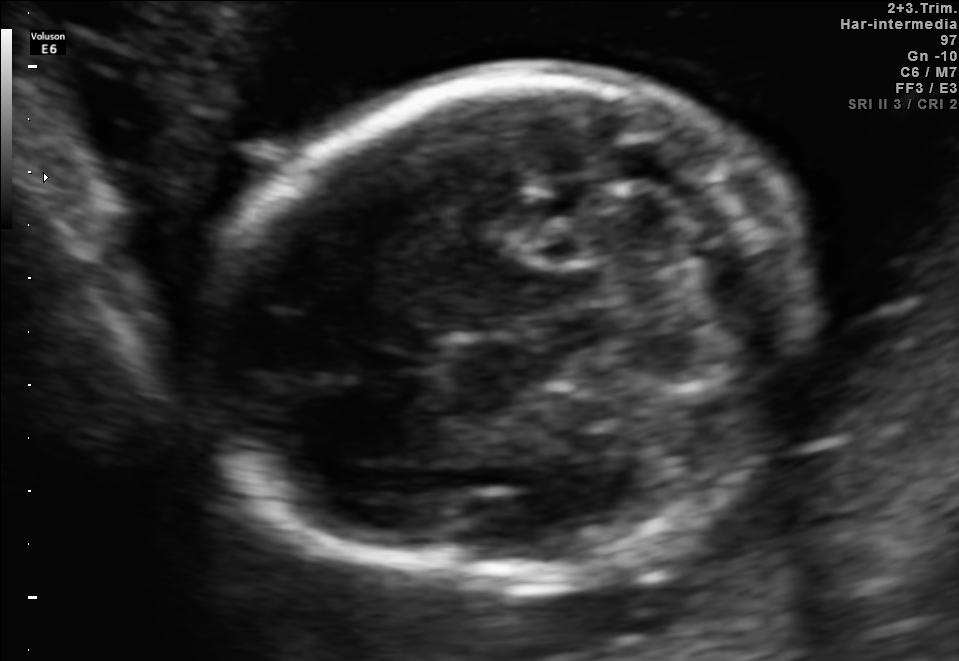
In this fetal brain, trans-cerebellum plane, give the bounding box of the fetal head.

[206,71,805,578]